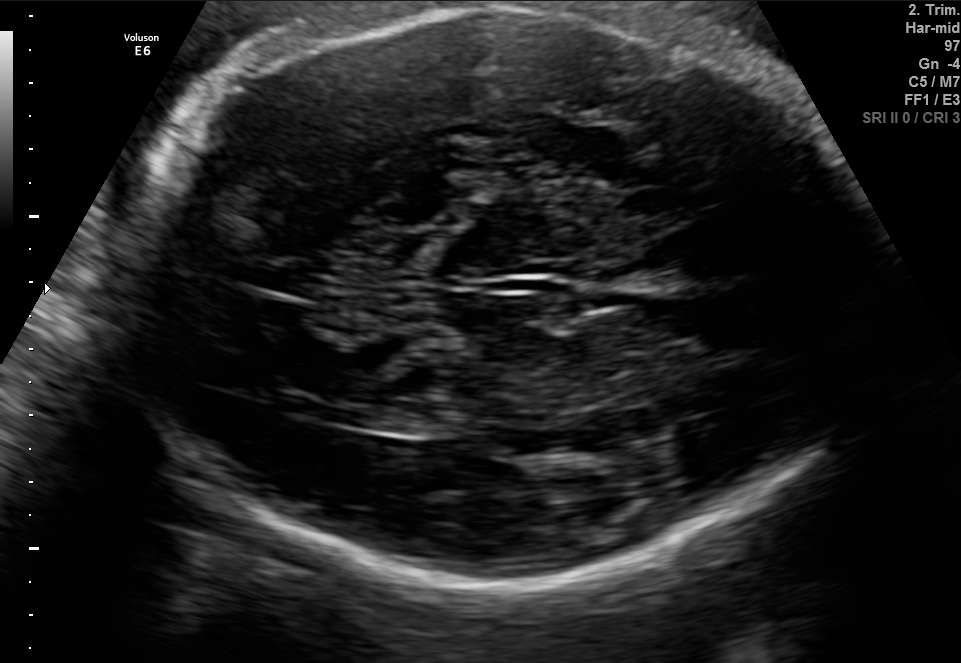
Fetal brain, trans-thalamic plane. Locate the fetal head.

Head: [112,8,867,589]